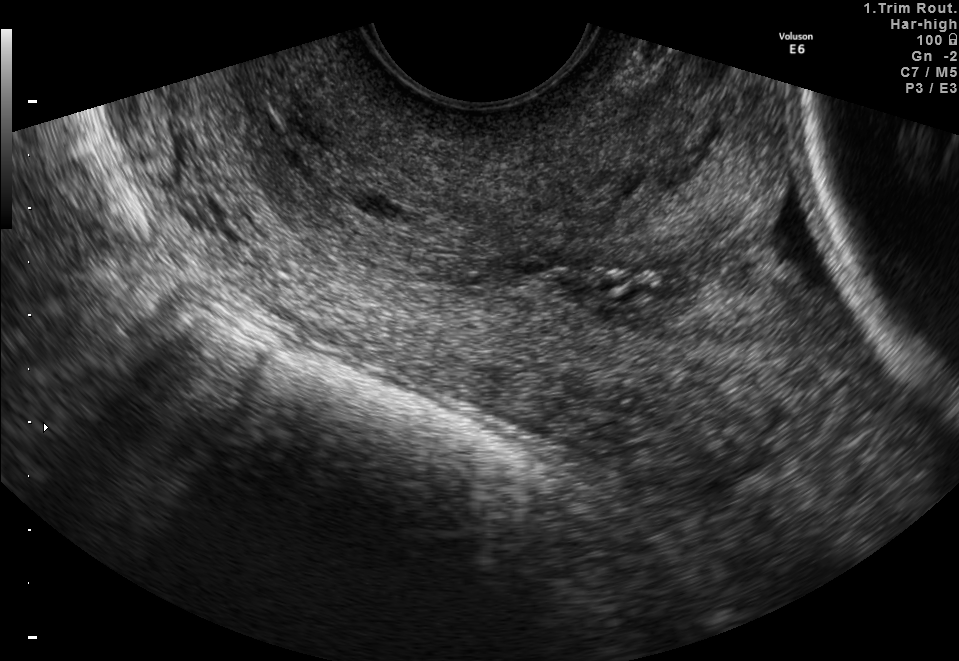
Identify the standard plane in this ultrasound image: fetal abdomen, fetal brain, fetal femur, fetal thorax, maternal cervix, or other. If it's fetal brain and one of the three standard brain planes (trans-thalamic, trans-cerebellum, trans-ventricular), name which.

Maternal cervix